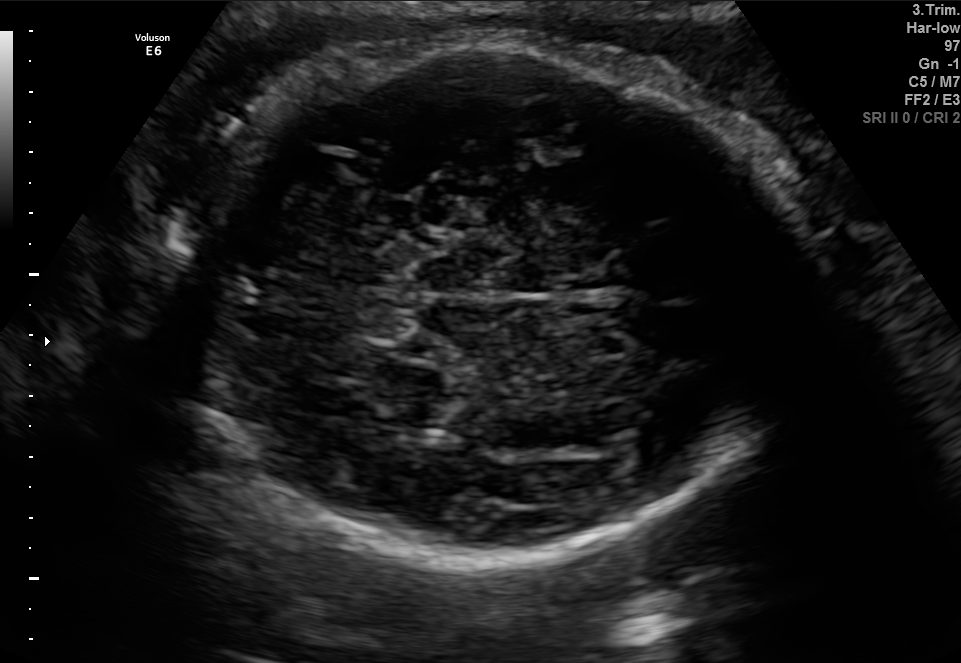
In this fetal brain, trans-cerebellum plane, give bounding boxes for the head outline, cavum septum pellucidum (CSP), and lateral ventricle (LV), where visible.

Head: [175,45,796,564]